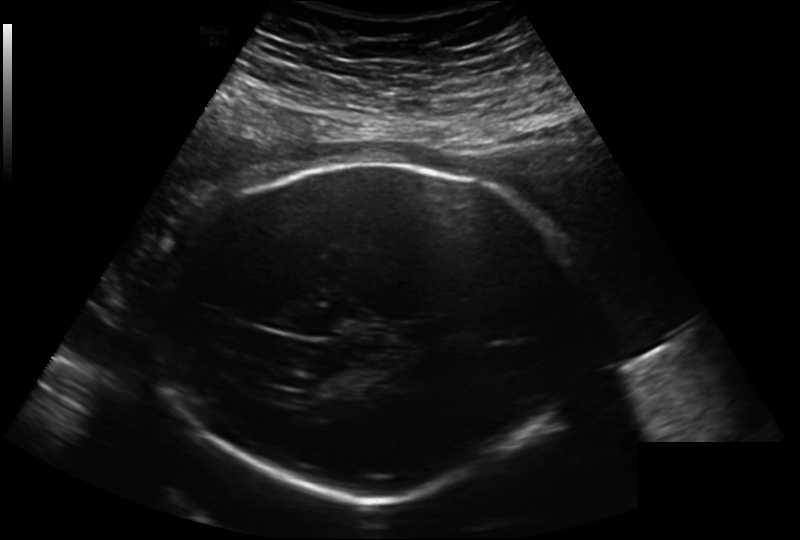
What is the fetal head circumference? Image width is 192.6 mm.

298.8 mm